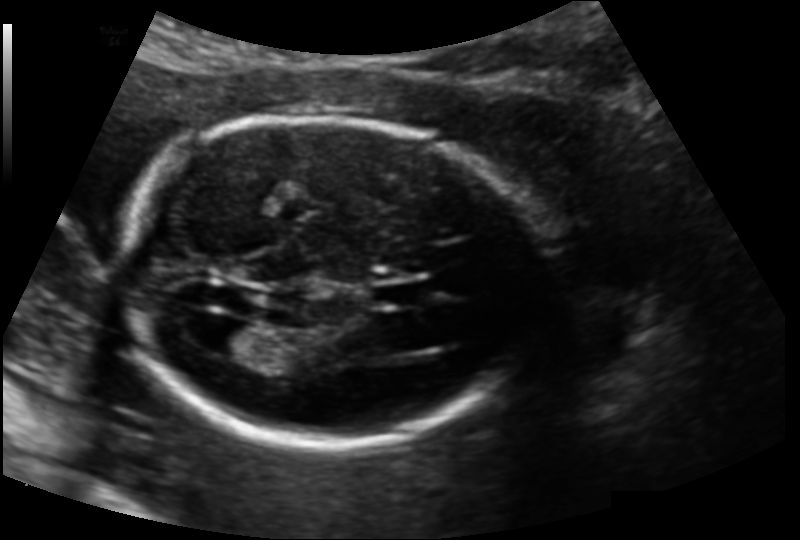
Fetal head ultrasound. Image width: 111.6 mm. Where is the fetal head?

Head bounding box: [117,118,536,448]